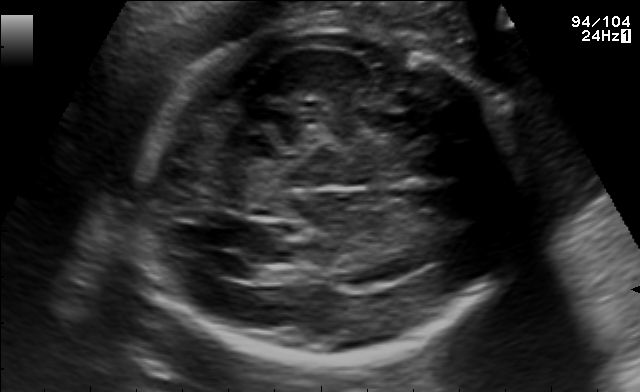
In this fetal brain, trans-ventricular plane, give the bounding box of the fetal head.

[124,21,544,364]